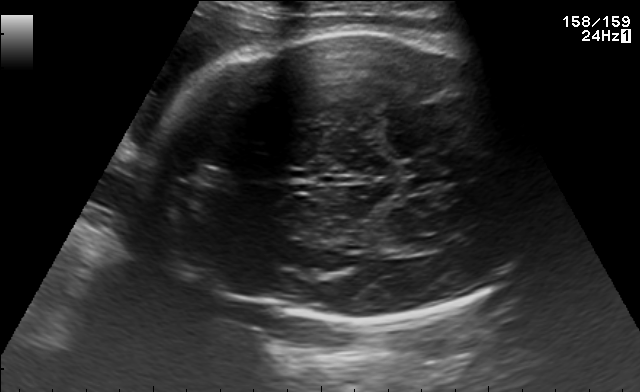
Fetal brain, trans-thalamic plane. Locate the fetal head.

Head: [141,27,532,324]